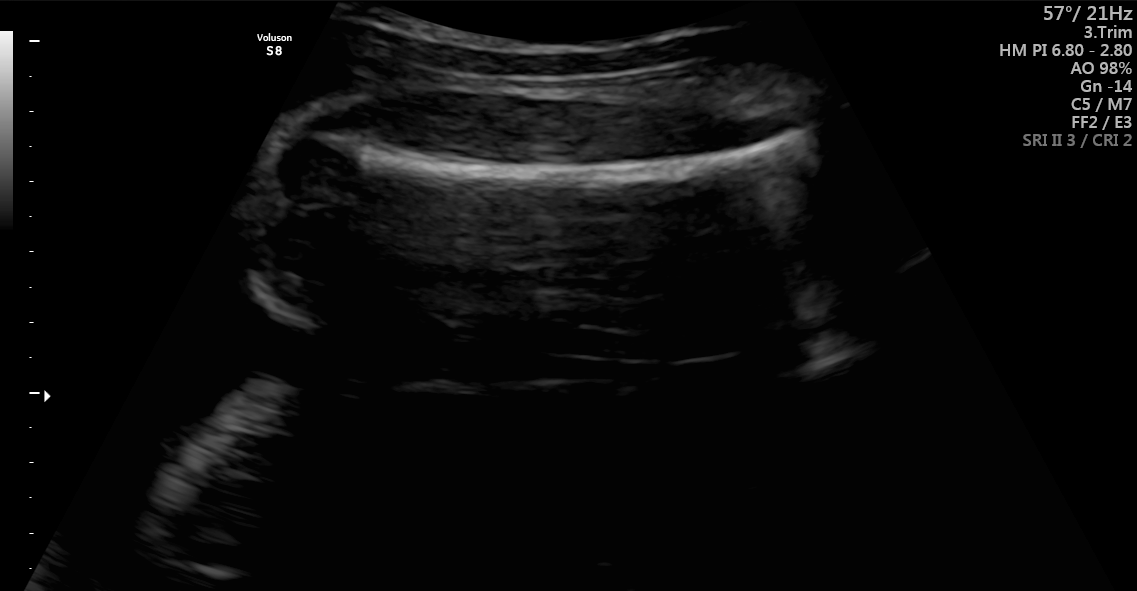
This is a 2D ultrasound frame. Does it show fetal abdomen, fetal brain, fetal femur, fetal thorax, maternal cervix, or other? If it's fetal brain and one of the three standard brain planes (trans-thalamic, trans-cerebellum, trans-ventricular), name which.

Fetal femur